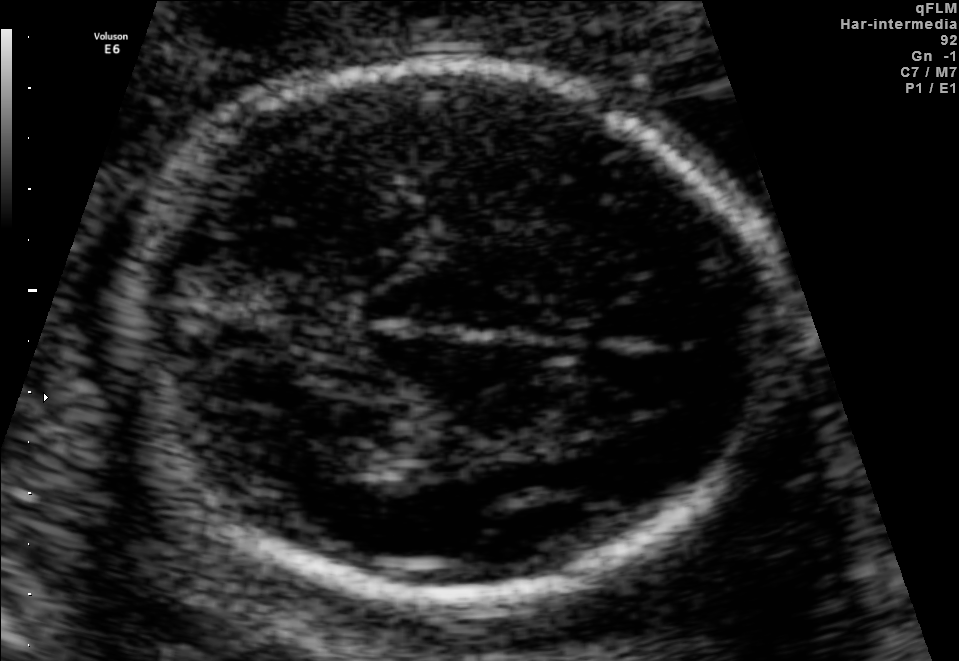
Which standard ultrasound plane is shown: fetal abdomen, fetal brain, fetal femur, fetal thorax, maternal cervix, or other? If it's fetal brain and one of the three standard brain planes (trans-thalamic, trans-cerebellum, trans-ventricular), name which.

Fetal brain (trans-thalamic plane)